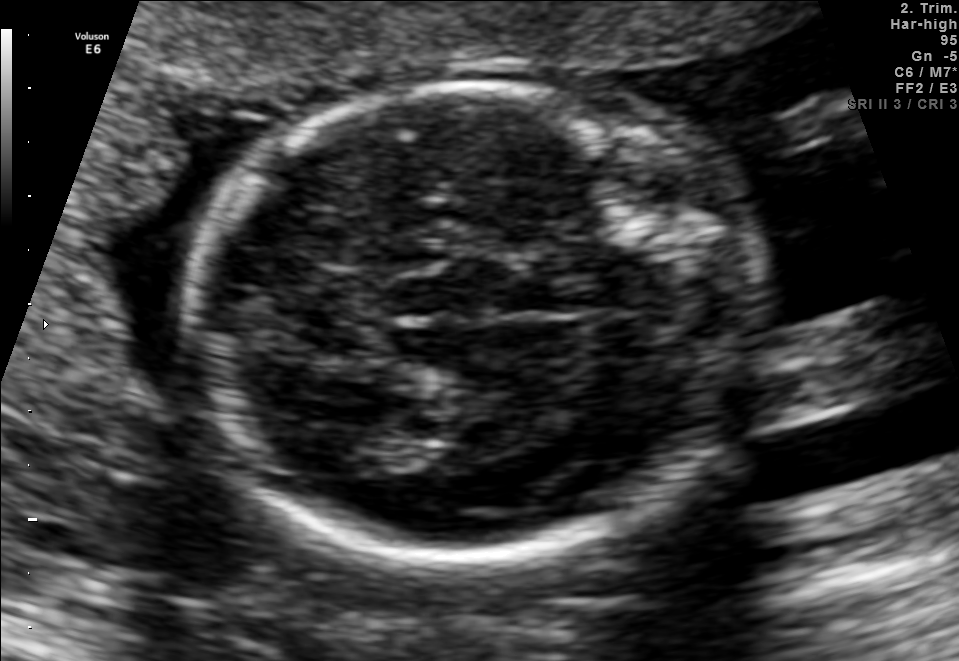
Fetal brain, trans-thalamic plane. Where is the lateral ventricle?

Lateral ventricle bounding box: [338,425,429,474]